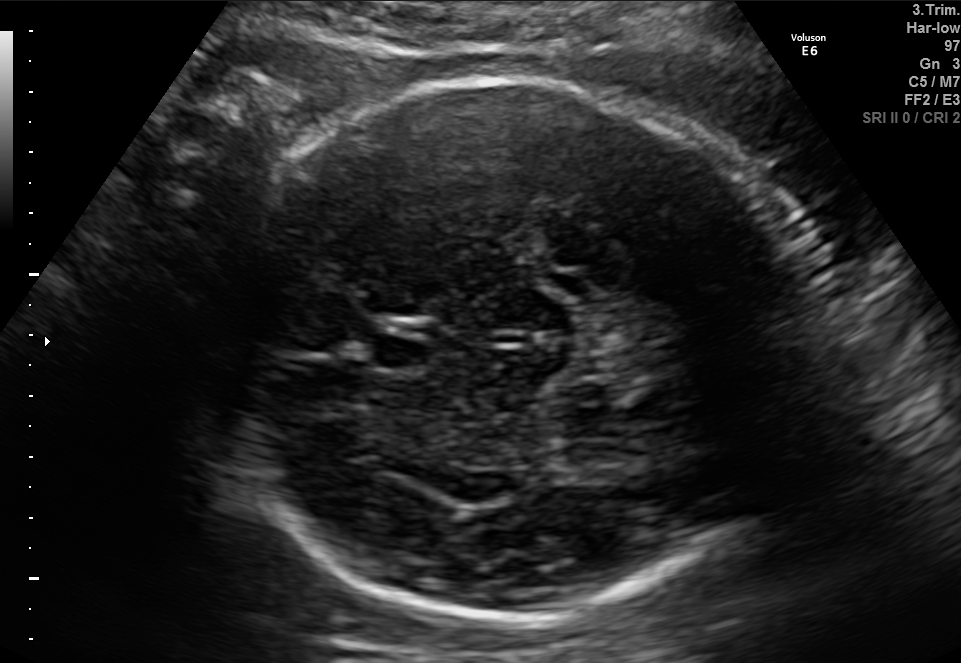
Fetal brain, trans-thalamic plane. Give [x1,y1,x2,y2] bounding boxes for each visible structure among: fetal head, CSP, LV.

Head: [192,76,809,619]
CSP: [373,334,433,371]